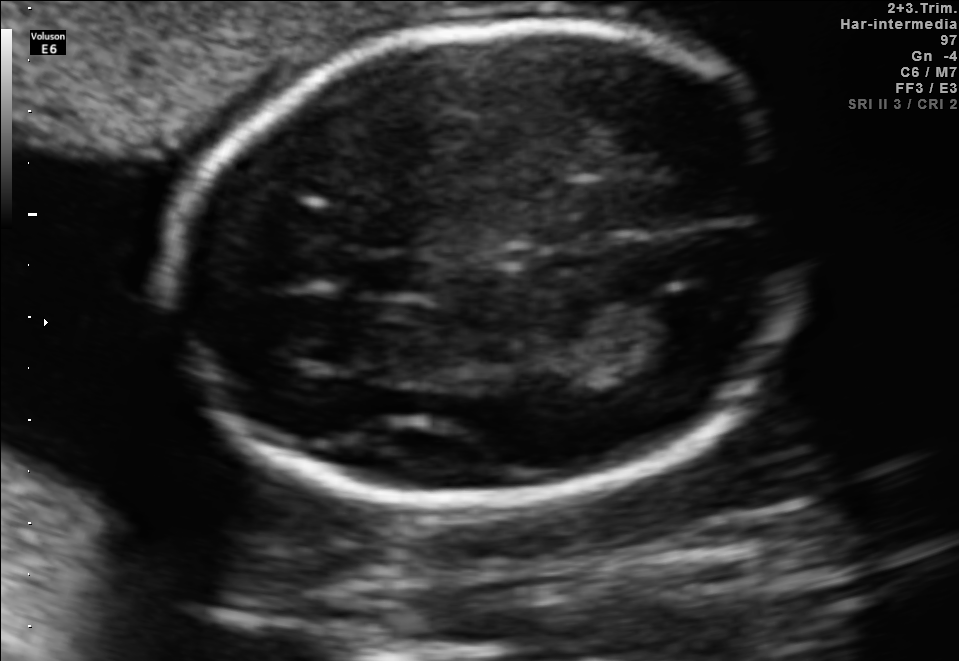
Fetal brain, trans-thalamic plane. Locate the lateral ventricle.

Lateral ventricle: [580,287,716,370]